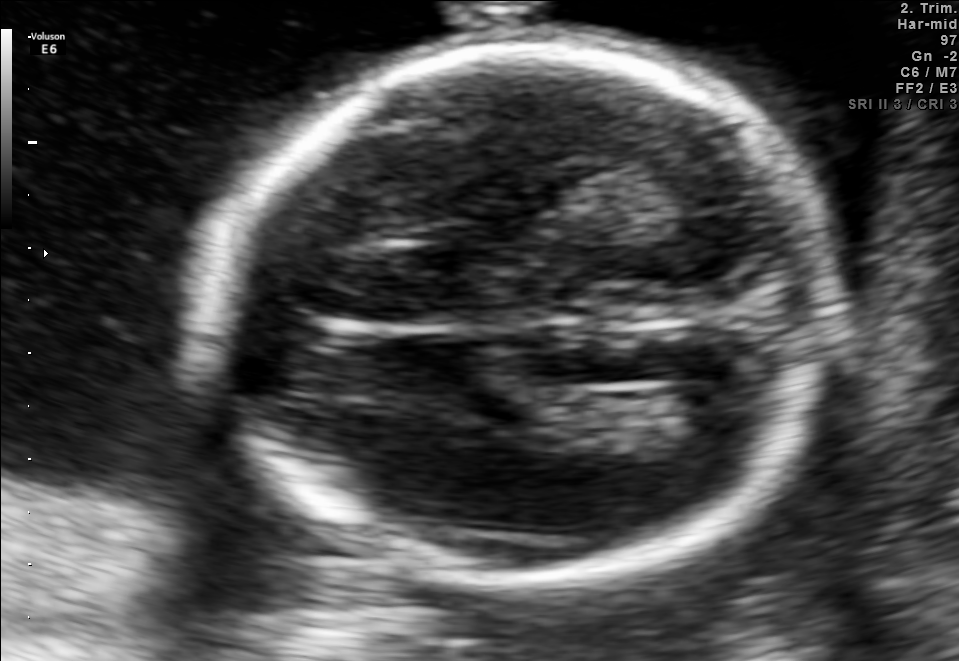
Fetal brain, trans-ventricular plane. Locate the fetal head.

Head: [218,39,841,590]